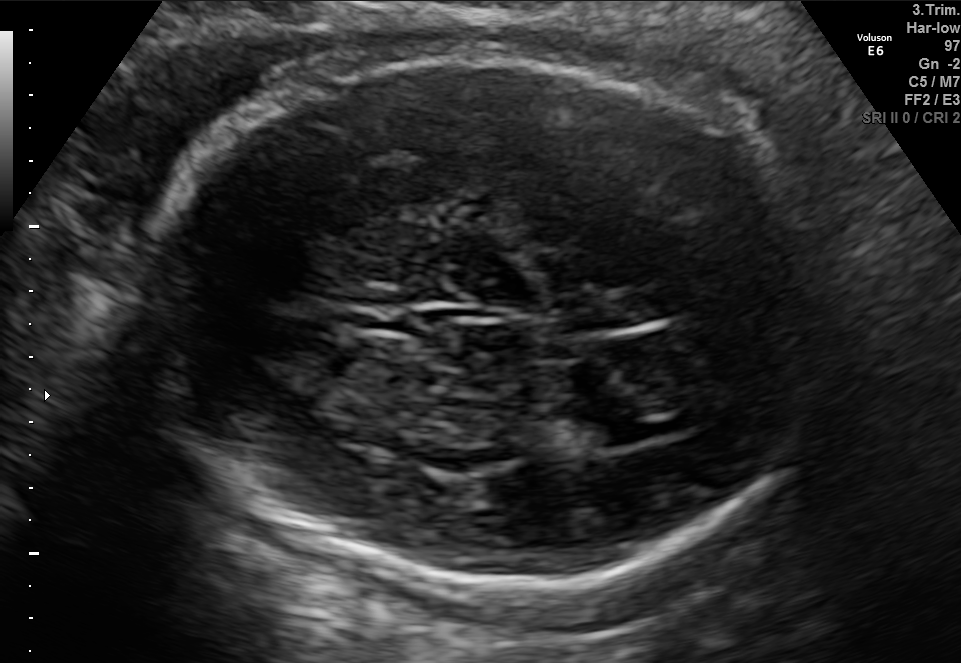
Fetal brain, trans-ventricular plane. Where is the lateral ventricle?

Lateral ventricle bounding box: [605,419,657,447]